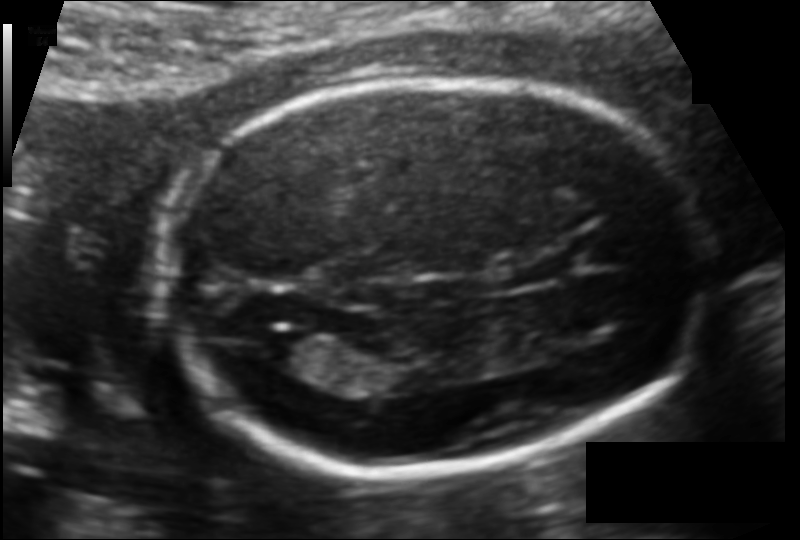
Fetal head ultrasound. Image width: 87.1 mm. Give [x1,y1,x2,y2] bounding boxes for each visible structure among: fetal head, CSP, LV.

Head: [158,78,704,472]
CSP: [513,254,564,287]
Lateral ventricle: [254,331,324,367]